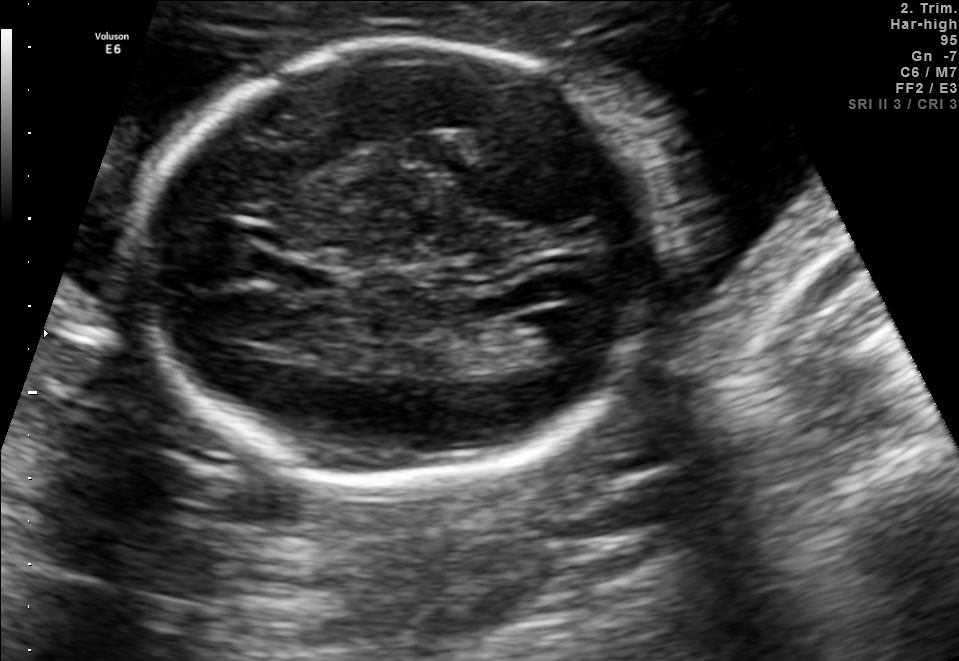
Fetal brain, trans-ventricular plane. Locate the cavum septum pellucidum.

CSP: [297,270,332,289]